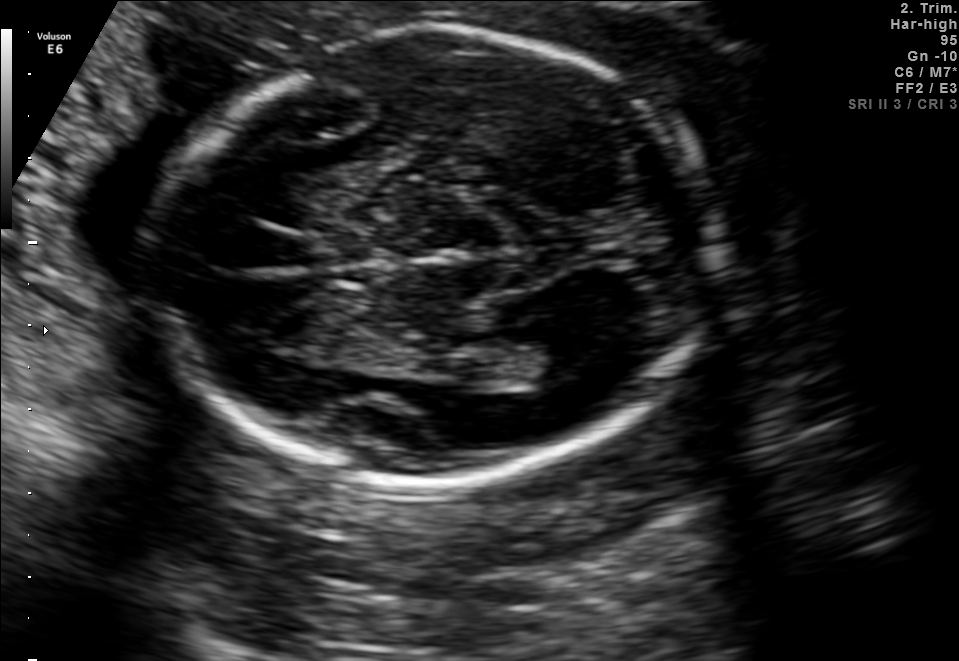
Classify this ultrasound image as one of these — fetal abdomen, fetal brain, fetal femur, fetal thorax, maternal cervix, or other. If it's fetal brain and one of the three standard brain planes (trans-thalamic, trans-cerebellum, trans-ventricular), name which.

Fetal brain (trans-ventricular plane)